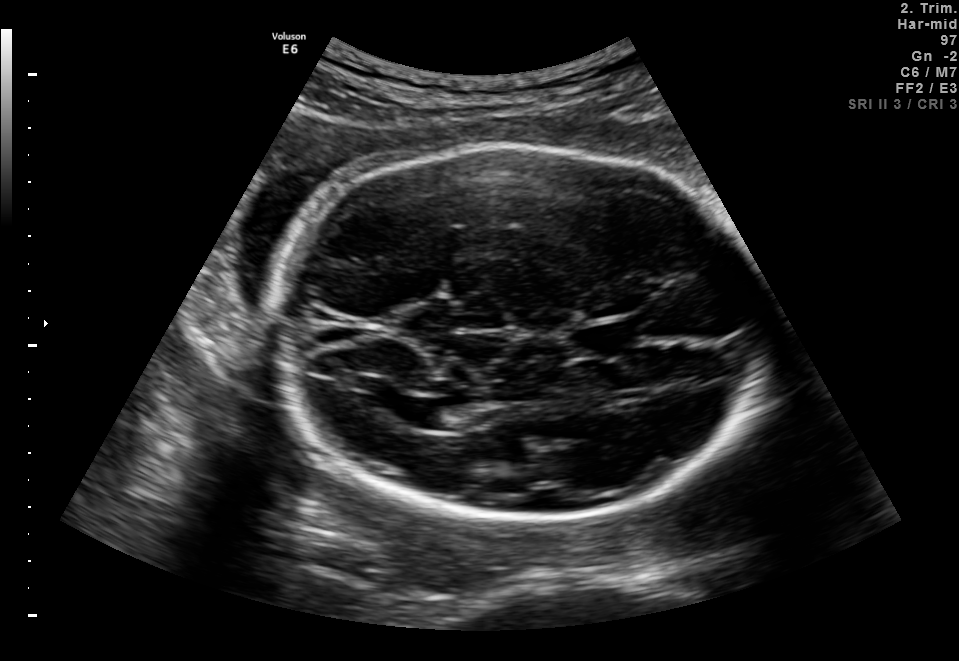
Fetal brain, trans-ventricular plane. Locate the lateral ventricle.

Lateral ventricle: [391,395,442,430]